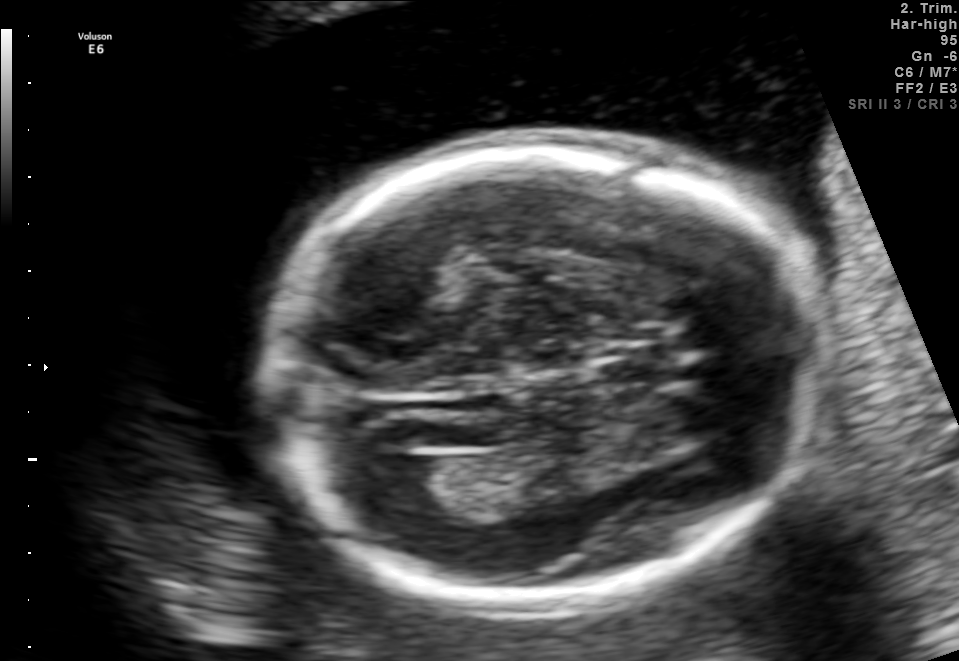
Fetal brain, trans-ventricular plane. Locate the fetal head.

Head: [248,128,841,617]